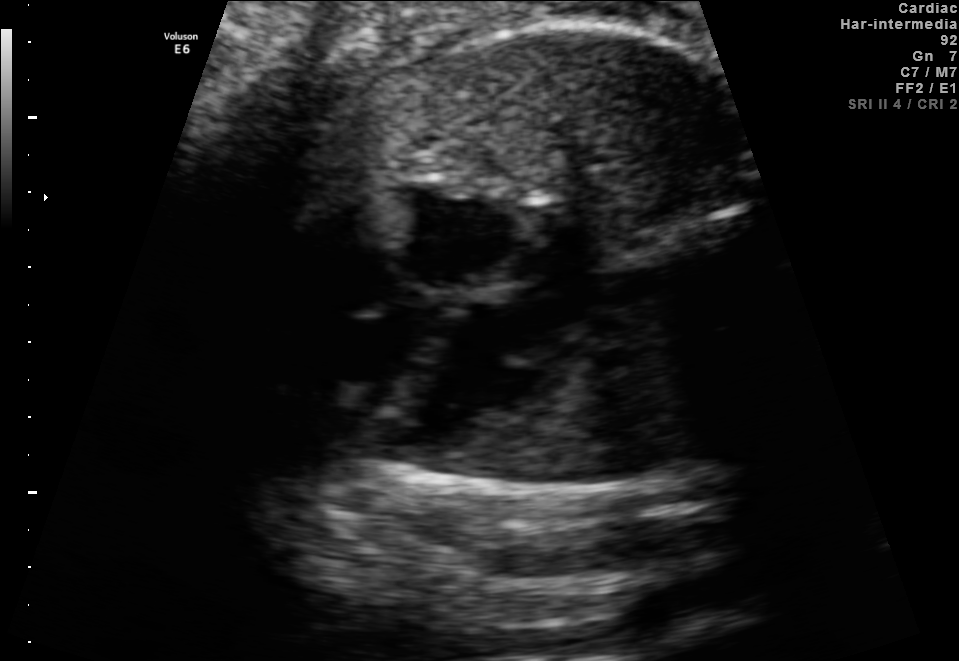
Identify the standard plane in this ultrasound image: fetal abdomen, fetal brain, fetal femur, fetal thorax, maternal cervix, or other. If it's fetal brain and one of the three standard brain planes (trans-thalamic, trans-cerebellum, trans-ventricular), name which.

Fetal thorax